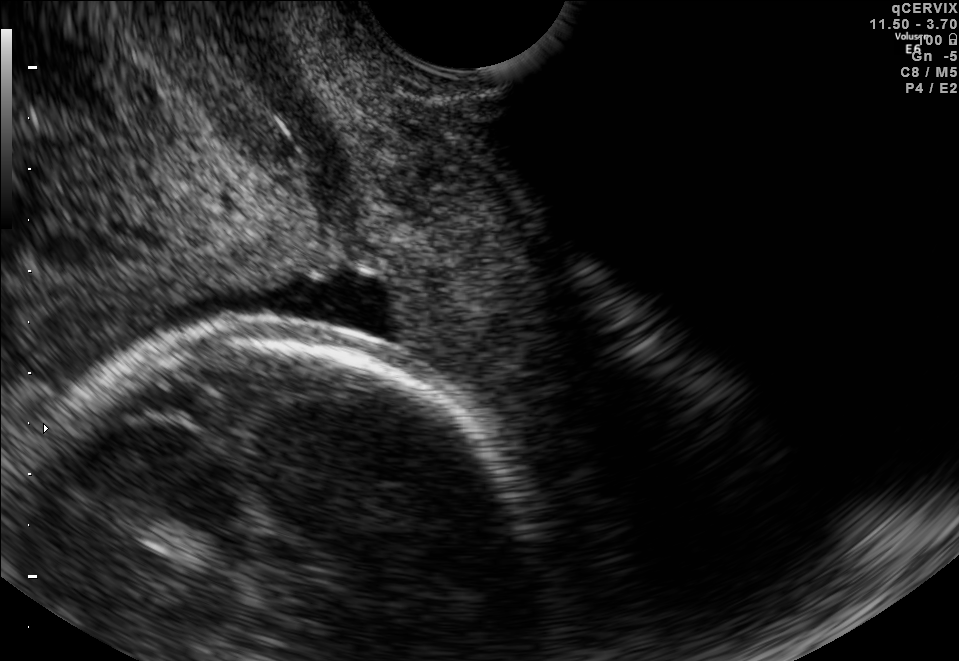
This is a 2D ultrasound frame. Does it show fetal abdomen, fetal brain, fetal femur, fetal thorax, maternal cervix, or other? If it's fetal brain and one of the three standard brain planes (trans-thalamic, trans-cerebellum, trans-ventricular), name which.

Maternal cervix